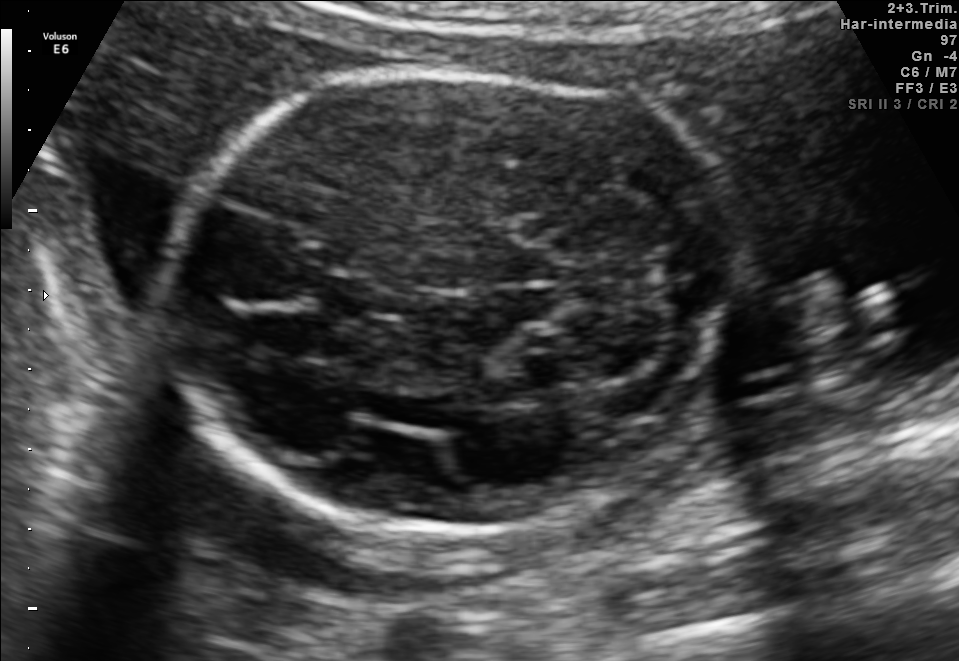
Fetal brain, trans-cerebellum plane. Where is the fetal head?

Head bounding box: [164,62,741,529]